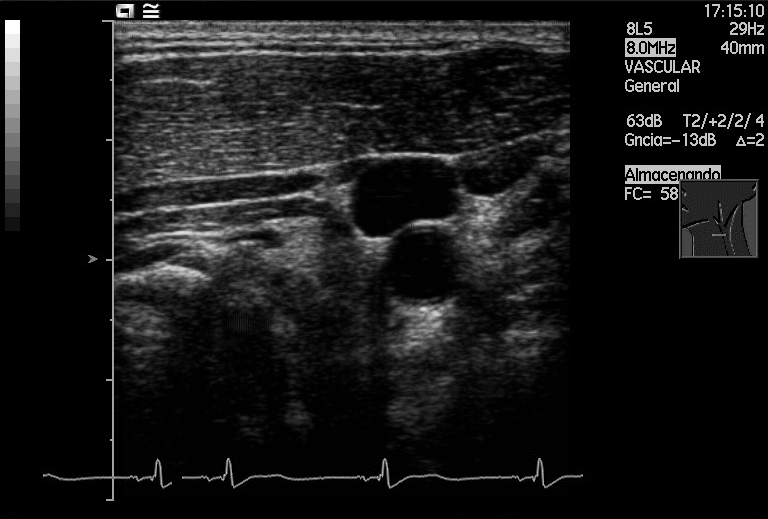
Classify this ultrasound image as one of these — fetal abdomen, fetal brain, fetal femur, fetal thorax, maternal cervix, or other. If it's fetal brain and one of the three standard brain planes (trans-thalamic, trans-cerebellum, trans-ventricular), name which.

Other